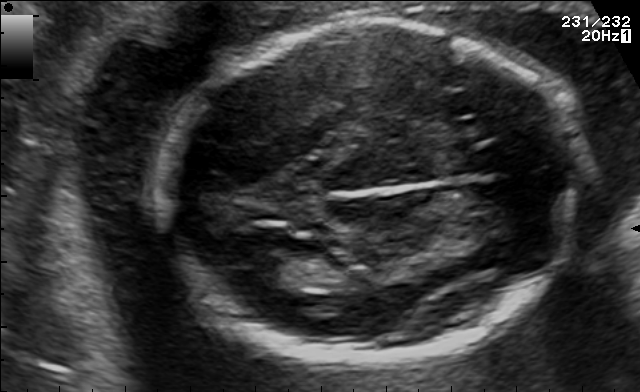
In this fetal brain, trans-thalamic plane, give the bounding box of the fetal head.

[154,20,582,362]